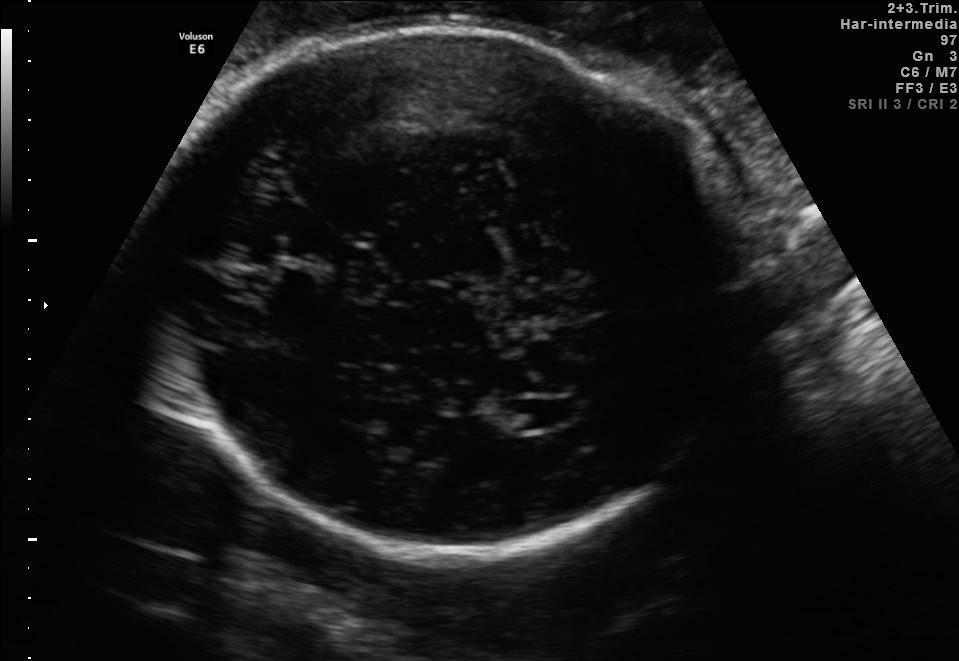
Fetal brain, trans-ventricular plane. Where is the fetal head?

Head bounding box: [147,22,762,559]